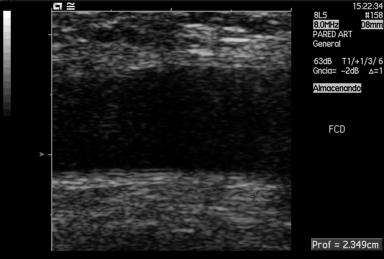
Identify the standard plane in this ultrasound image: fetal abdomen, fetal brain, fetal femur, fetal thorax, maternal cervix, or other. If it's fetal brain and one of the three standard brain planes (trans-thalamic, trans-cerebellum, trans-ventricular), name which.

Other